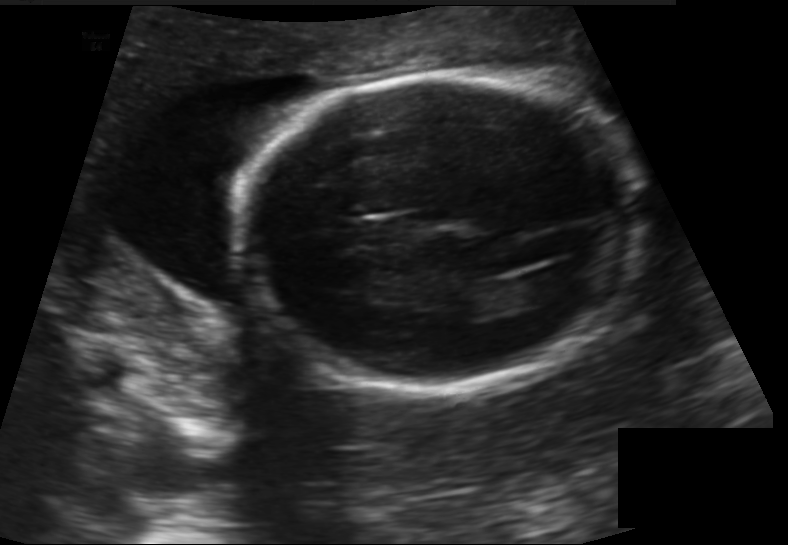
In this fetal head ultrasound, give bounding boxes for the head outline, cavum septum pellucidum (CSP), and lateral ventricle (LV), where visible. Image width: 122.2 mm.

Head: [237,73,633,387]
Lateral ventricle: [517,259,589,308]